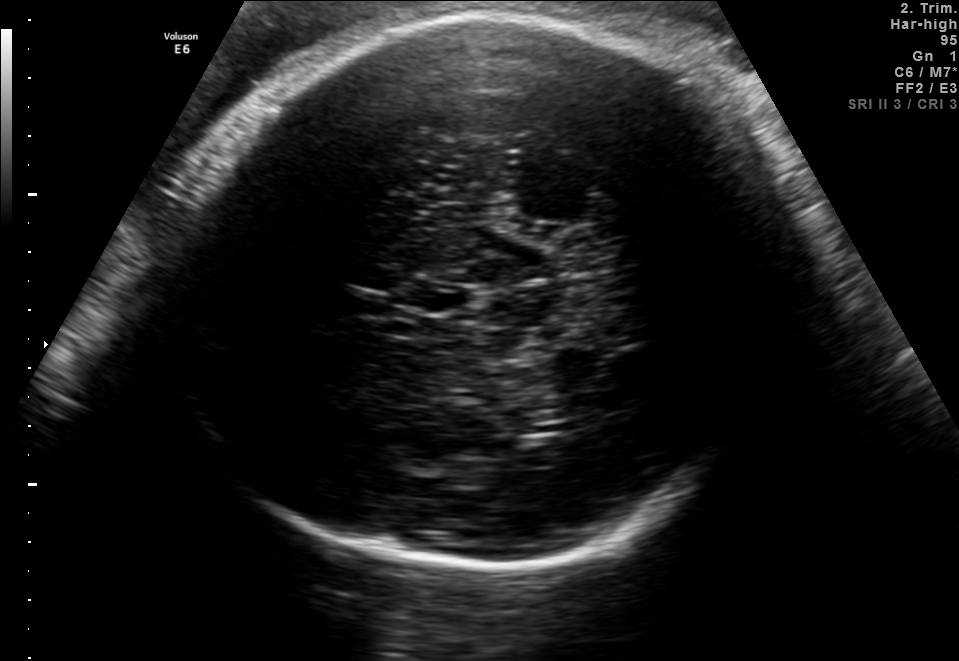
In this fetal brain, trans-thalamic plane, give the bounding box of the cavum septum pellucidum.

[404,279,460,316]